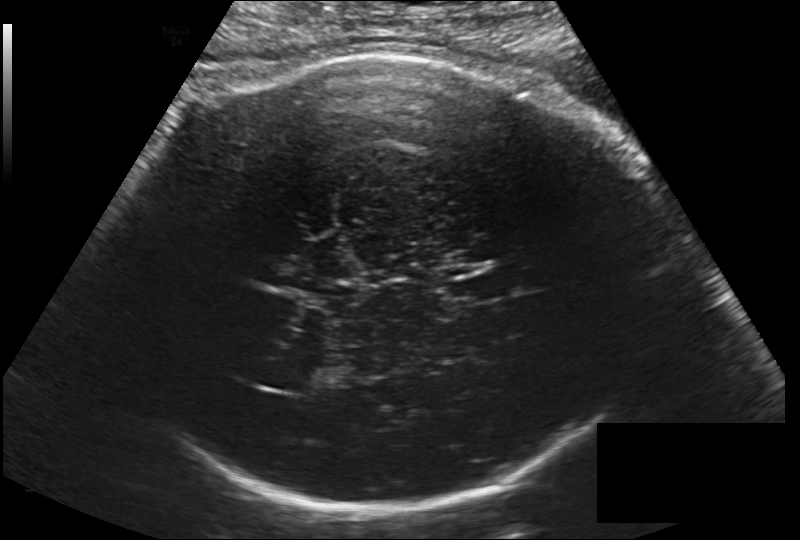
Fetal head ultrasound. Image width: 162.2 mm. Where is the lateral ventricle?

Lateral ventricle bounding box: [264,361,319,394]